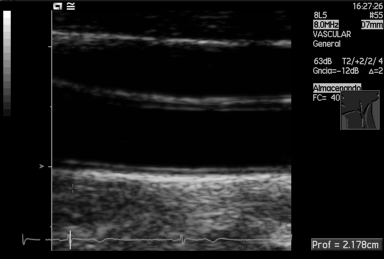
Classify this ultrasound image as one of these — fetal abdomen, fetal brain, fetal femur, fetal thorax, maternal cervix, or other. If it's fetal brain and one of the three standard brain planes (trans-thalamic, trans-cerebellum, trans-ventricular), name which.

Other